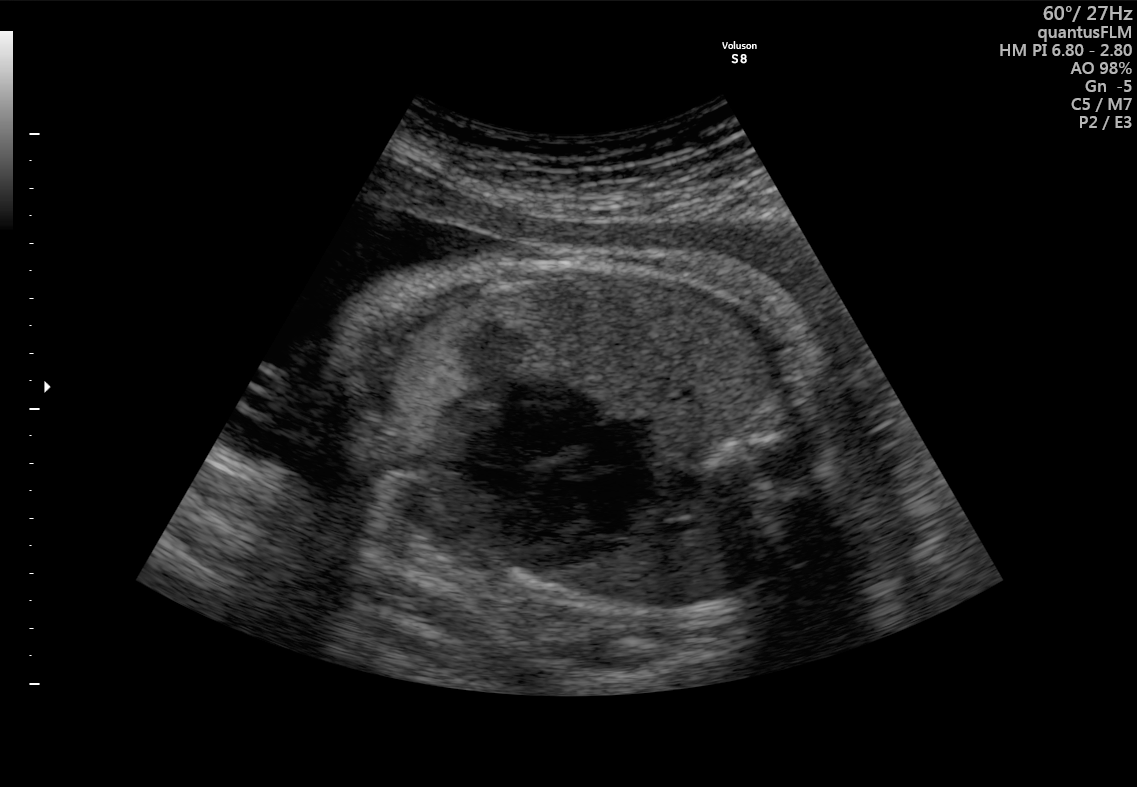
This is a 2D ultrasound frame. Does it show fetal abdomen, fetal brain, fetal femur, fetal thorax, maternal cervix, or other? If it's fetal brain and one of the three standard brain planes (trans-thalamic, trans-cerebellum, trans-ventricular), name which.

Fetal thorax